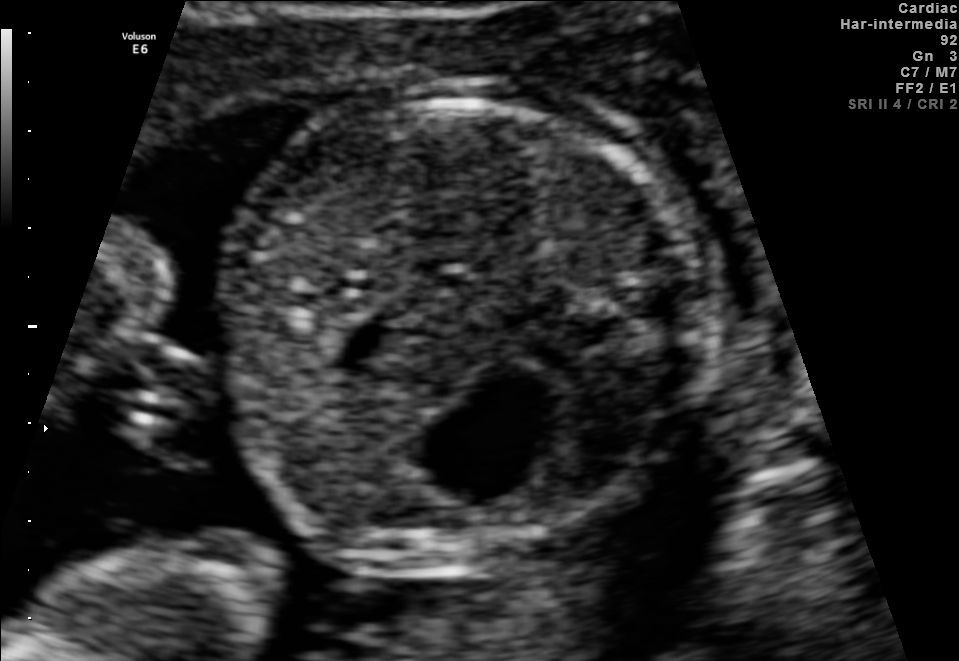
Identify the standard plane in this ultrasound image: fetal abdomen, fetal brain, fetal femur, fetal thorax, maternal cervix, or other. If it's fetal brain and one of the three standard brain planes (trans-thalamic, trans-cerebellum, trans-ventricular), name which.

Fetal abdomen